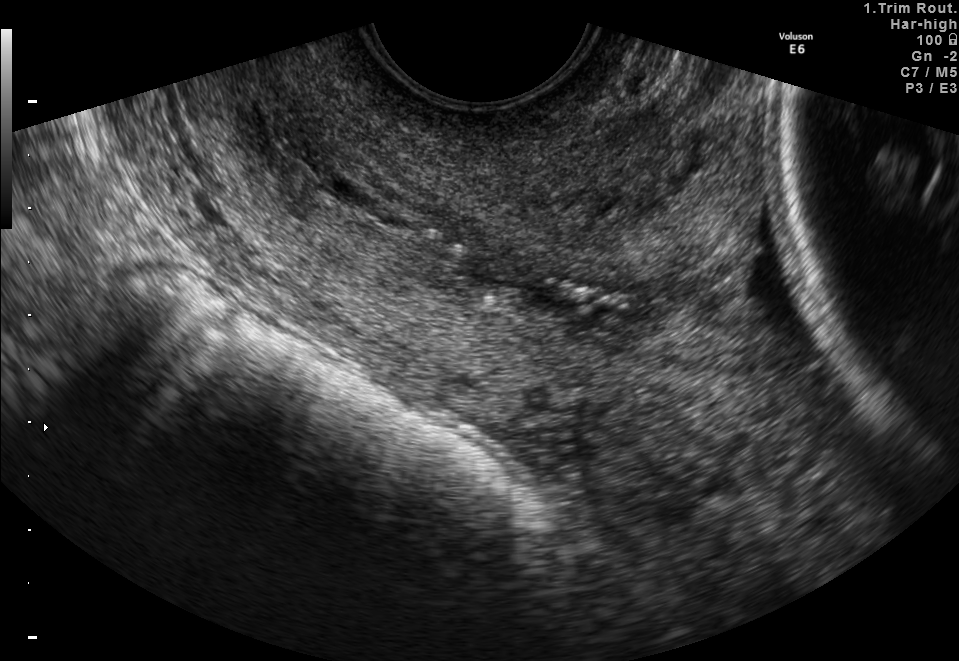
Classify this ultrasound image as one of these — fetal abdomen, fetal brain, fetal femur, fetal thorax, maternal cervix, or other. If it's fetal brain and one of the three standard brain planes (trans-thalamic, trans-cerebellum, trans-ventricular), name which.

Maternal cervix